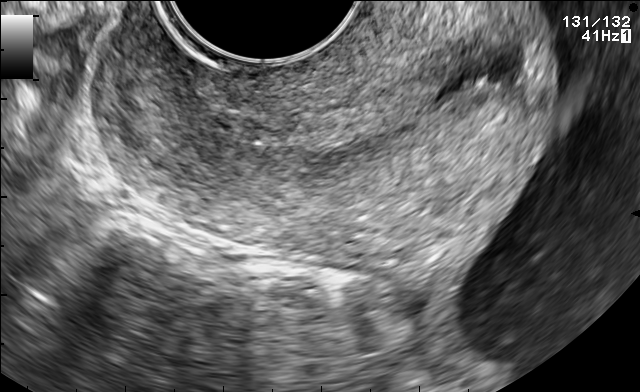
Classify this ultrasound image as one of these — fetal abdomen, fetal brain, fetal femur, fetal thorax, maternal cervix, or other. If it's fetal brain and one of the three standard brain planes (trans-thalamic, trans-cerebellum, trans-ventricular), name which.

Maternal cervix